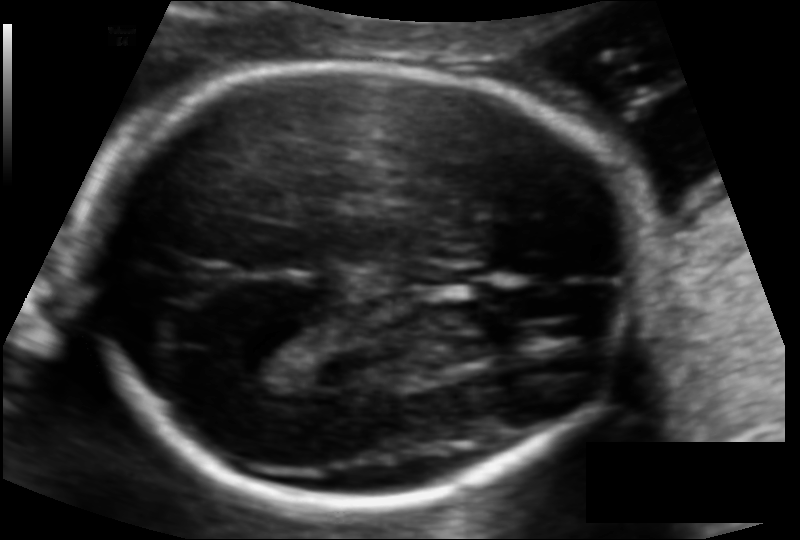
In this fetal head ultrasound, give the bounding box of the fetal head. Image width: 86.6 mm.

[82,65,643,505]